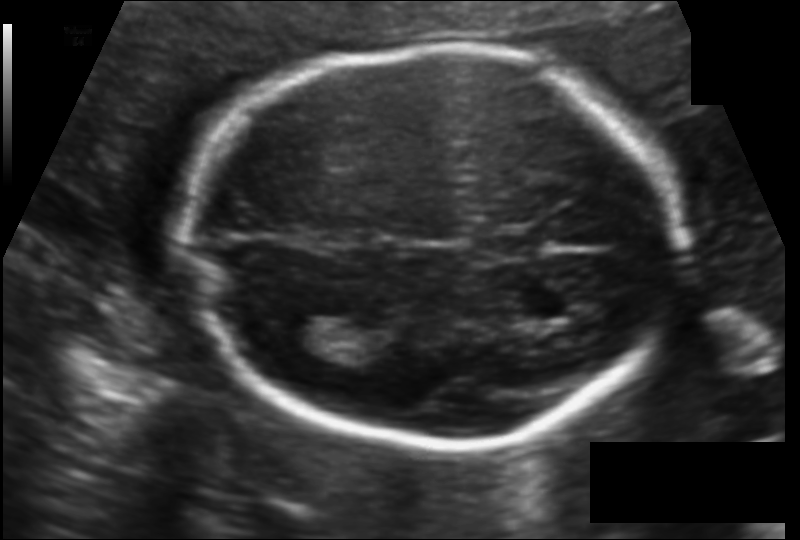
Estimate the fetal head circumference from this 2D ultrasound. Image width: 99.4 mm.

Head circumference: 180.6 mm.